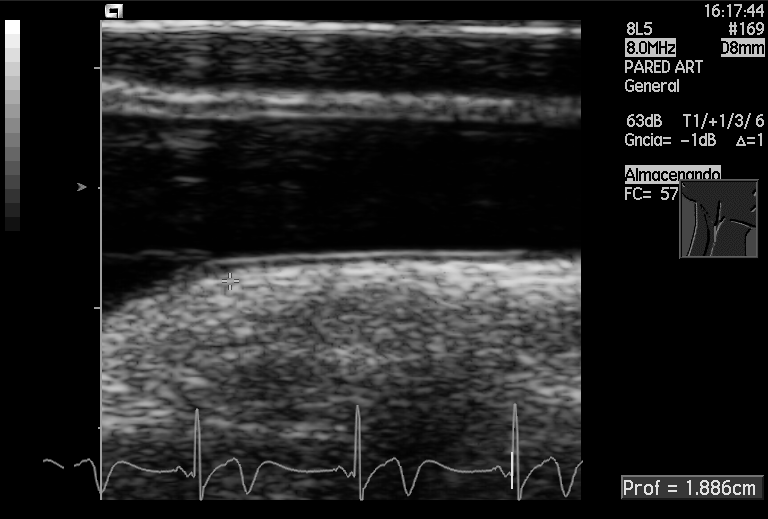
This is a 2D ultrasound frame. Does it show fetal abdomen, fetal brain, fetal femur, fetal thorax, maternal cervix, or other? If it's fetal brain and one of the three standard brain planes (trans-thalamic, trans-cerebellum, trans-ventricular), name which.

Other